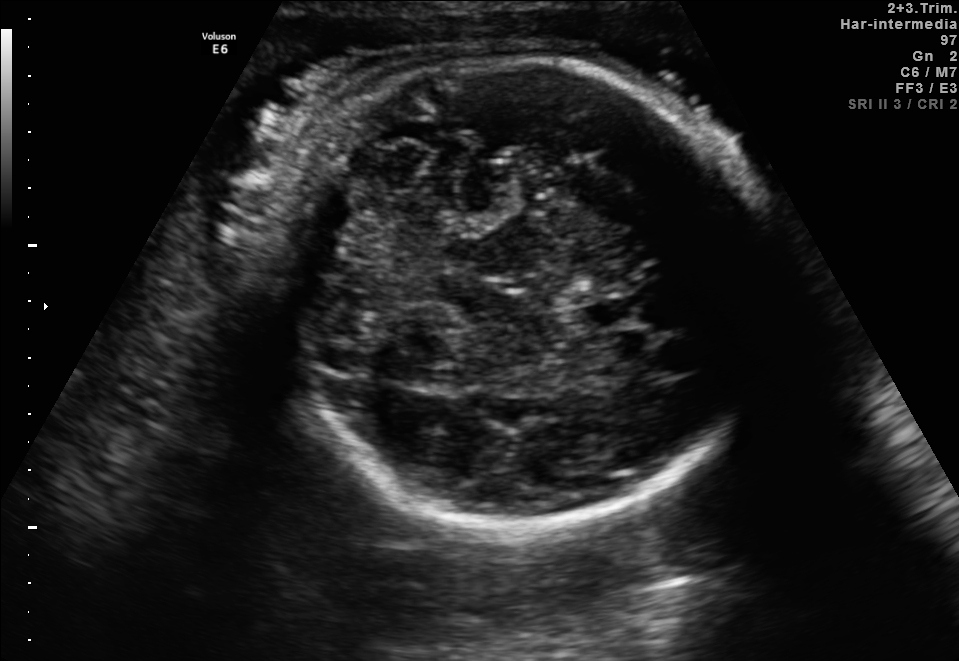
In this fetal brain, trans-cerebellum plane, give the bounding box of the fetal head.

[247,59,776,526]